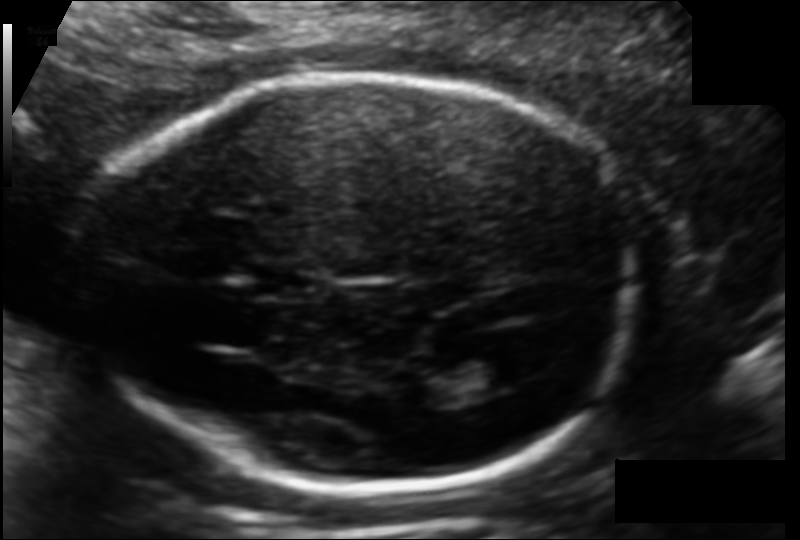
Fetal head ultrasound. Image width: 90.5 mm. Locate the lateral ventricle.

Lateral ventricle: [450,344,524,403]